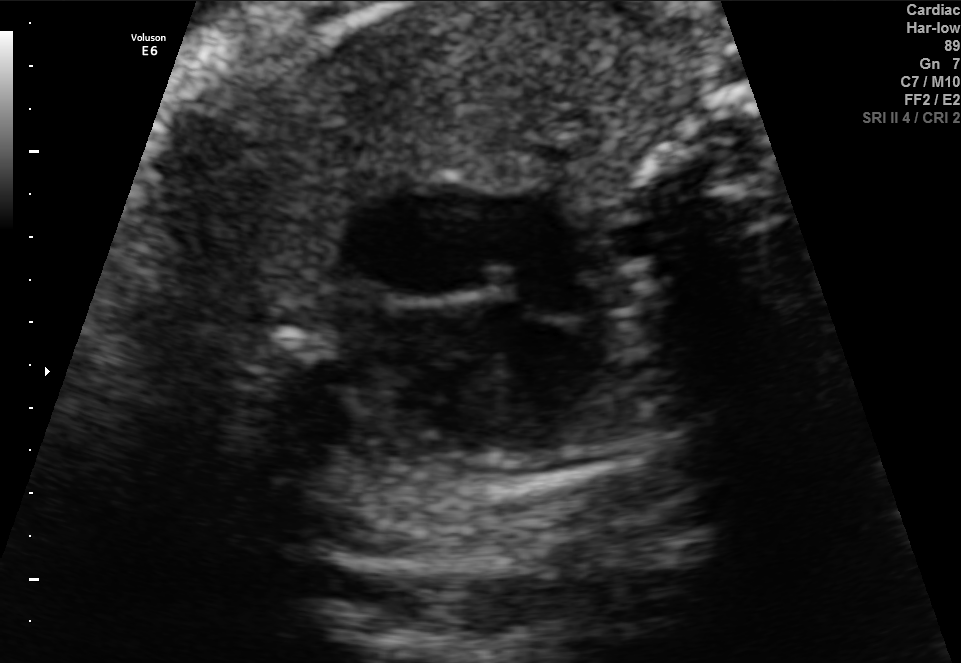
This is a 2D ultrasound frame. Does it show fetal abdomen, fetal brain, fetal femur, fetal thorax, maternal cervix, or other? If it's fetal brain and one of the three standard brain planes (trans-thalamic, trans-cerebellum, trans-ventricular), name which.

Fetal thorax